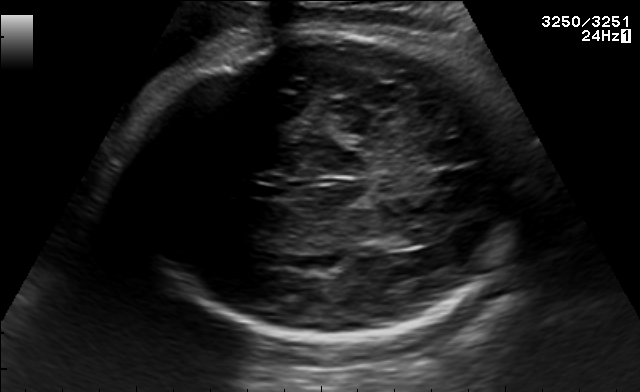
Fetal brain, trans-thalamic plane. Locate the lateral ventricle.

Lateral ventricle: [377,226,432,252]